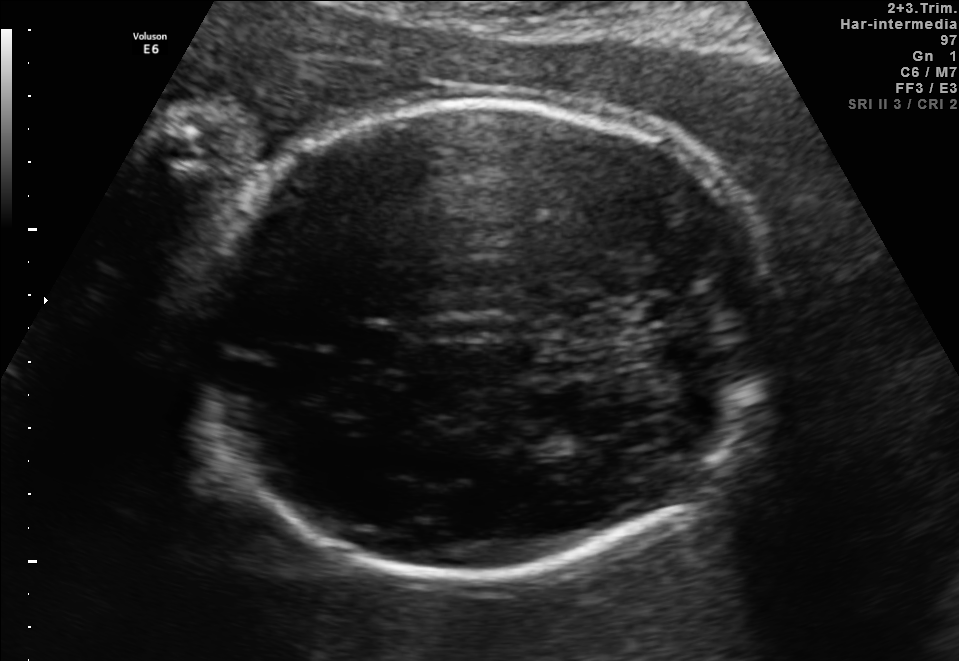
In this fetal brain, trans-thalamic plane, give the bounding box of the cavum septum pellucidum.

[340,325,401,357]